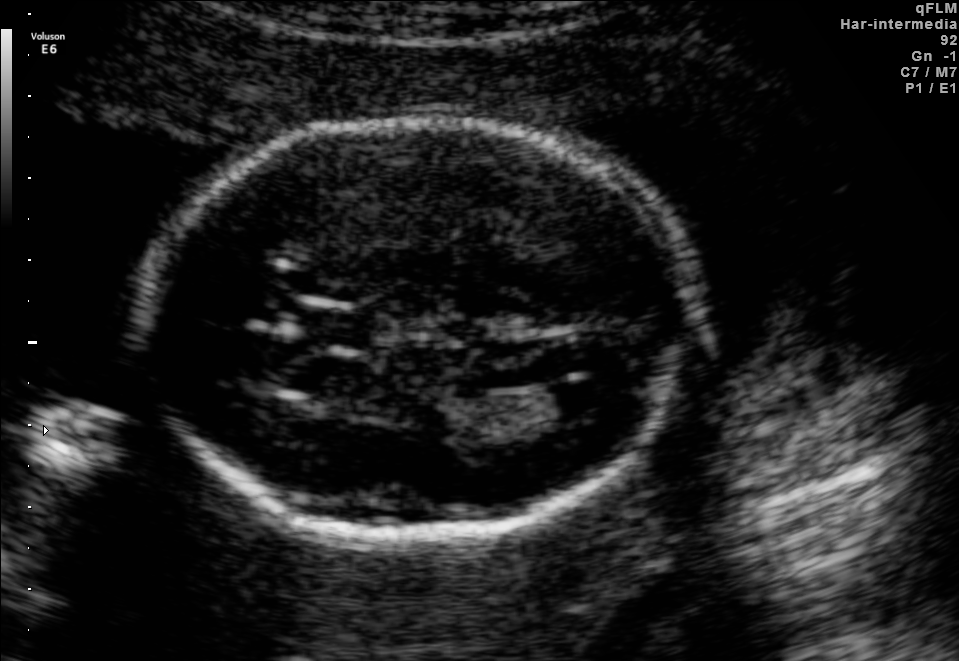
Fetal brain, trans-ventricular plane. Locate the cavum septum pellucidum.

CSP: [290,300,392,357]